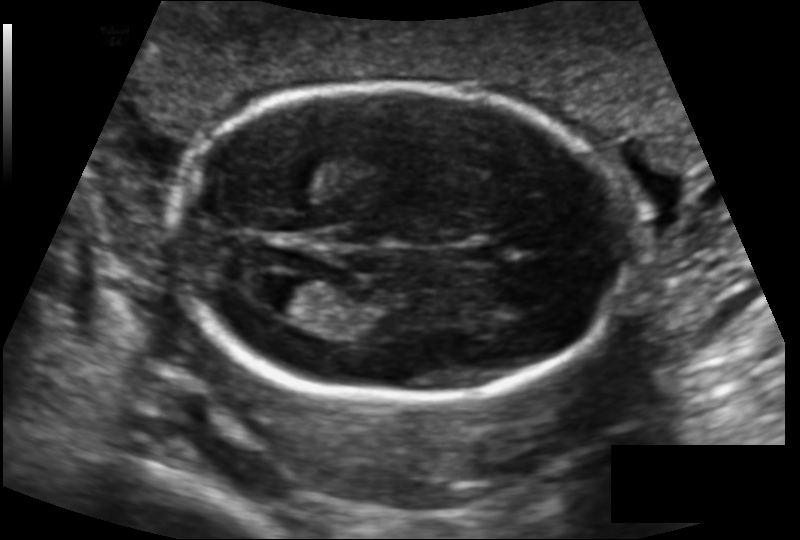
In this fetal head ultrasound, give bounding boxes for the head outline, cavum septum pellucidum (CSP), and lateral ventricle (LV), where visible. Image width: 104.8 mm.

Head: [173,83,634,400]
Lateral ventricle: [248,269,327,321]